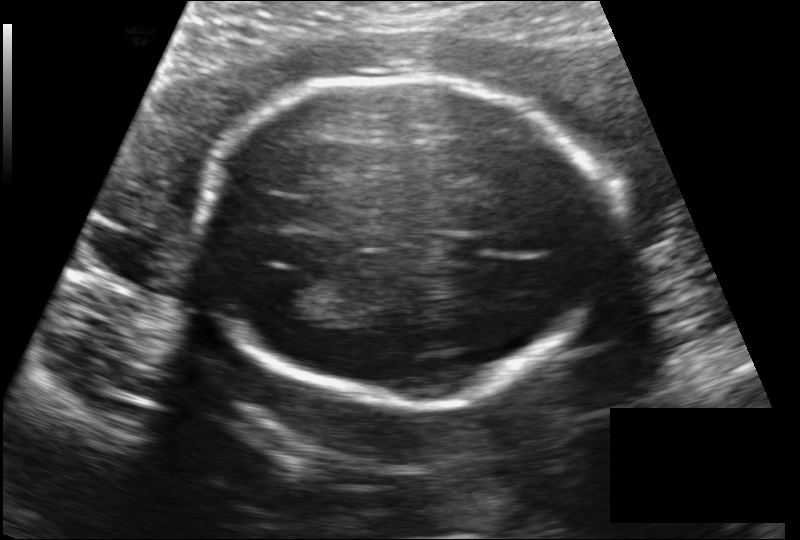
Fetal head ultrasound. Image width: 119.2 mm. Where is the lateral ventricle?

Lateral ventricle bounding box: [264,276,320,318]